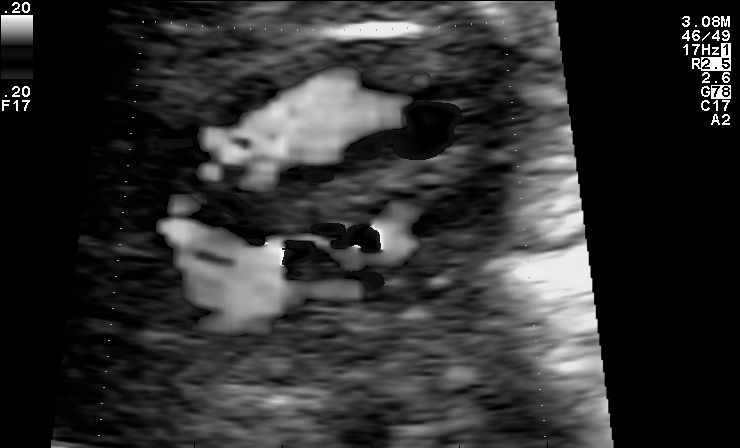
Which standard ultrasound plane is shown: fetal abdomen, fetal brain, fetal femur, fetal thorax, maternal cervix, or other? If it's fetal brain and one of the three standard brain planes (trans-thalamic, trans-cerebellum, trans-ventricular), name which.

Other